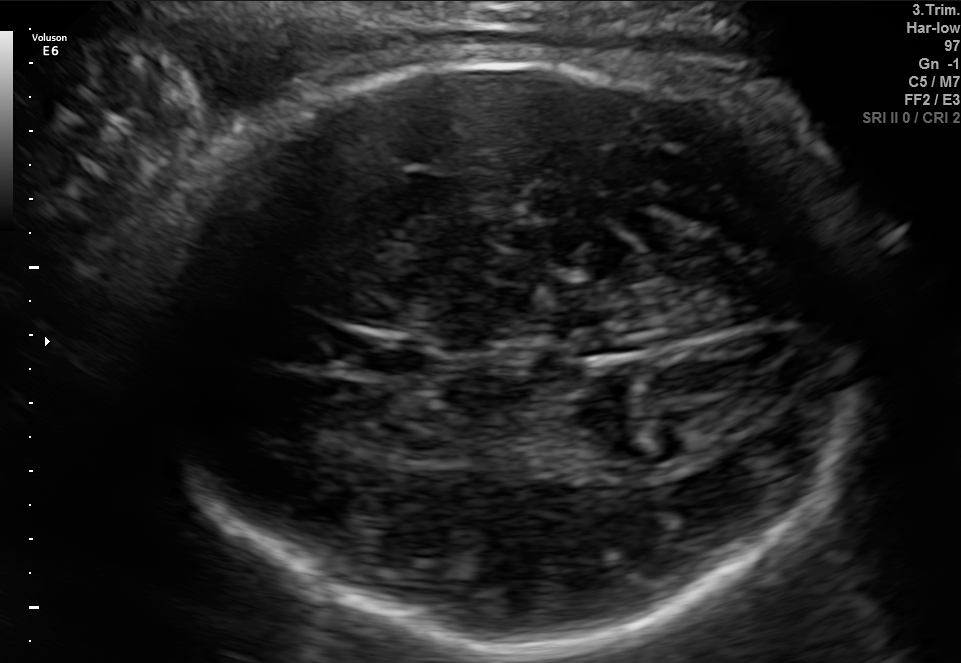
Fetal brain, trans-thalamic plane. Locate the fetal head.

Head: [153,61,856,652]